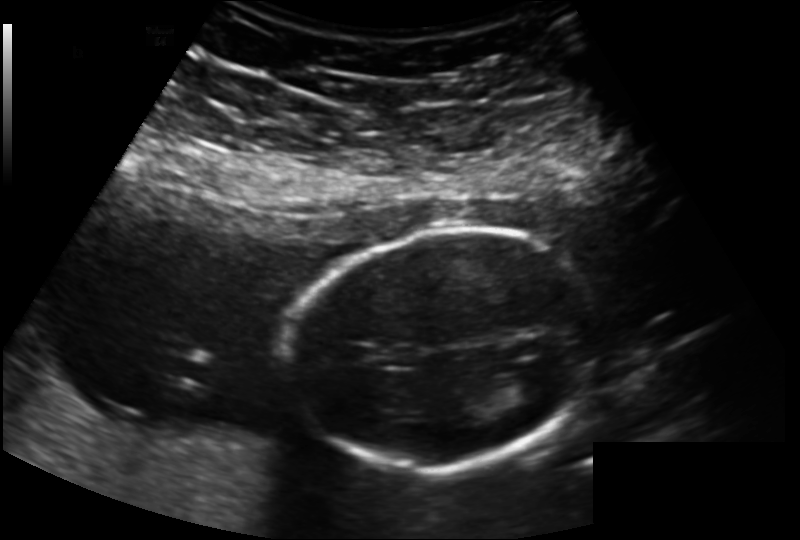
Fetal head ultrasound. Image width: 130.7 mm. Where is the fetal head?

Head bounding box: [294,229,597,470]